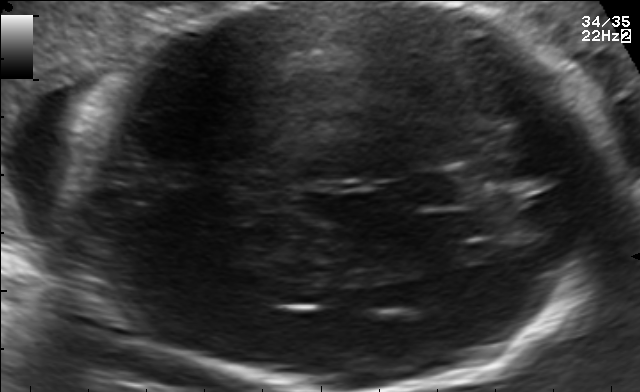
In this fetal brain, trans-thalamic plane, give bounding boxes for the head outline, cavum septum pellucidum (CSP), and lateral ventricle (LV), where visible.

Head: [65,3,622,390]
CSP: [411,170,469,210]